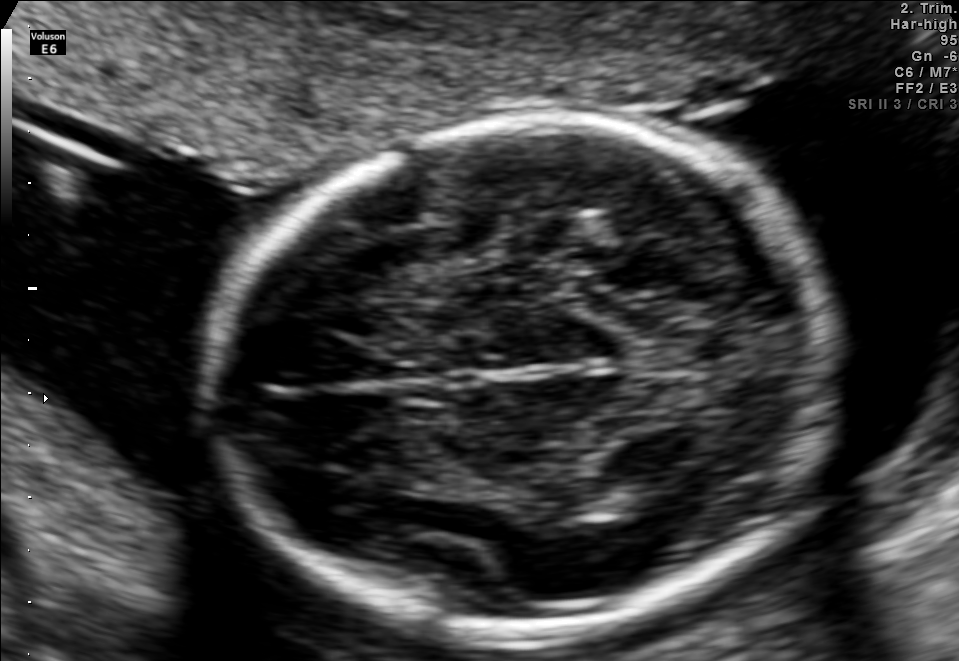
Fetal brain, trans-thalamic plane. Locate the fetal head and, if visible, the cavum septum pellucidum (CSP) and lateral ventricle (LV). Give bounding boxes as [x1,y1,x2,y2].

Head: [211,118,830,633]